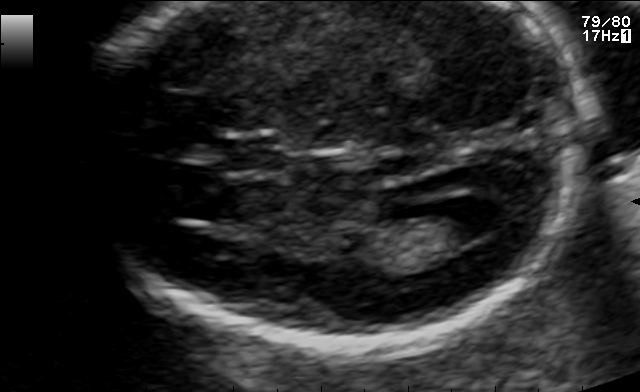
Fetal brain, trans-ventricular plane. Where is the cavum septum pellucidum?

CSP bounding box: [222,135,280,172]